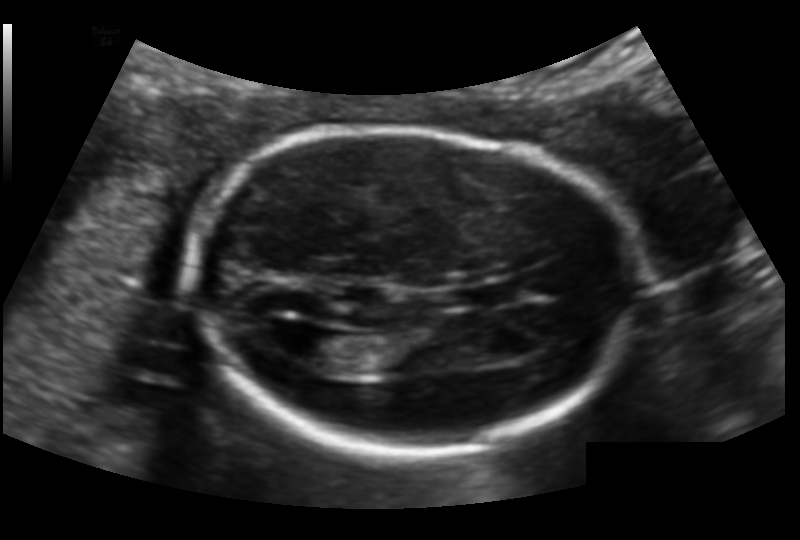
Fetal head ultrasound. Image width: 105.5 mm. Locate the fetal head and, if visible, the cavum septum pellucidum (CSP) and lateral ventricle (LV). Give bounding boxes as [x1,y1,x2,y2].

Head: [185,127,638,451]
CSP: [468,279,524,310]
Lateral ventricle: [282,320,344,368]